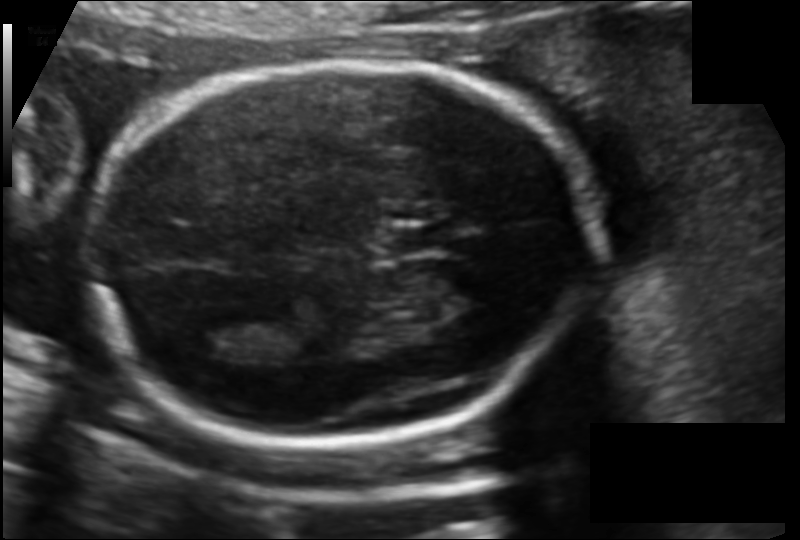
Fetal head ultrasound. Image width: 96.2 mm. Locate the fetal head.

Head: [85,64,600,440]